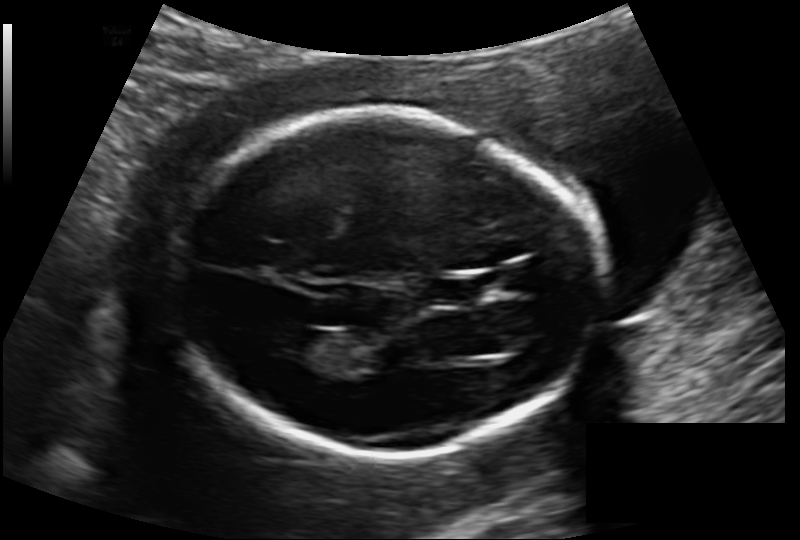
From this fetal ultrasound, estimate the head circumference (image width 106.3 mm).

Head circumference: 166.8 mm.